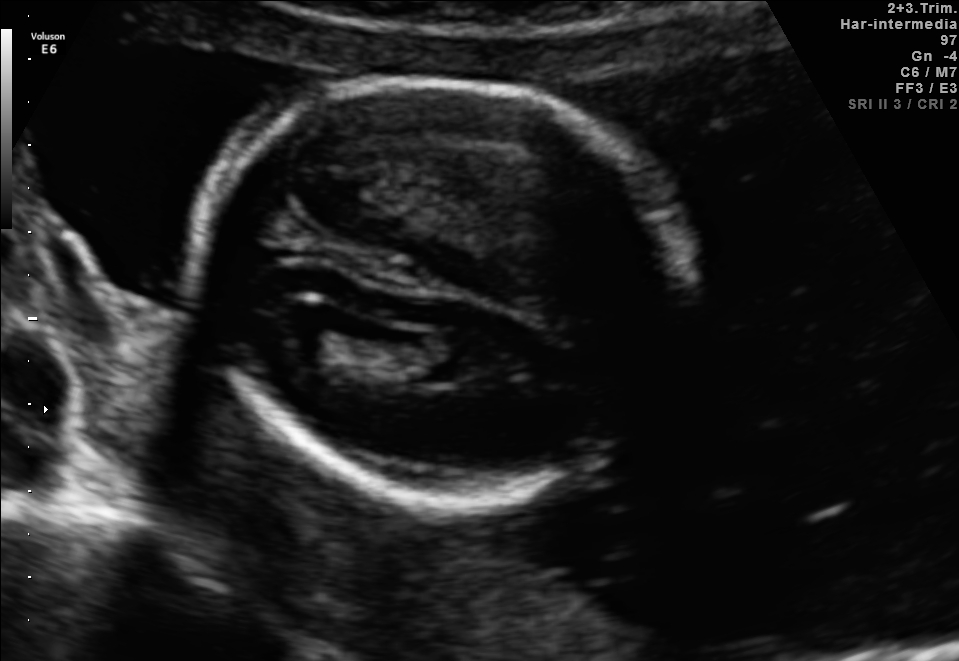
Fetal brain, trans-ventricular plane. Where is the fetal head?

Head bounding box: [181,69,716,512]